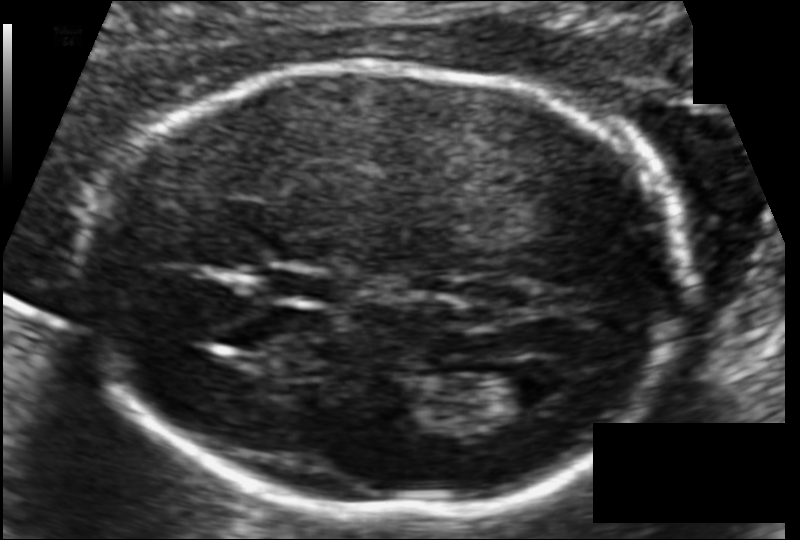
In this fetal head ultrasound, give the bounding box of the cavum septum pellucidum. Image width: 81.8 mm.

[259,267,336,303]